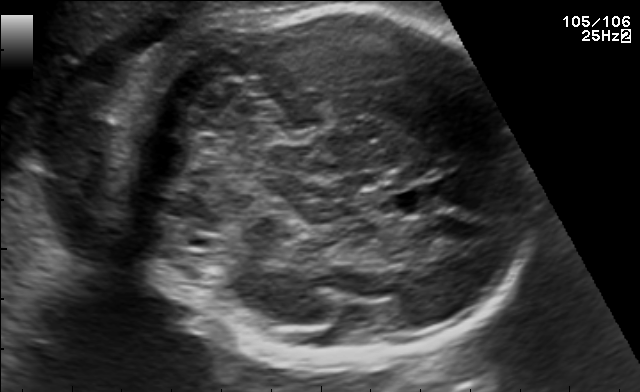
Fetal brain, trans-cerebellum plane. Give [x1,y1,x2,y2] bounding boxes for each visible structure among: fetal head, CSP, LV.

Head: [135,5,519,371]